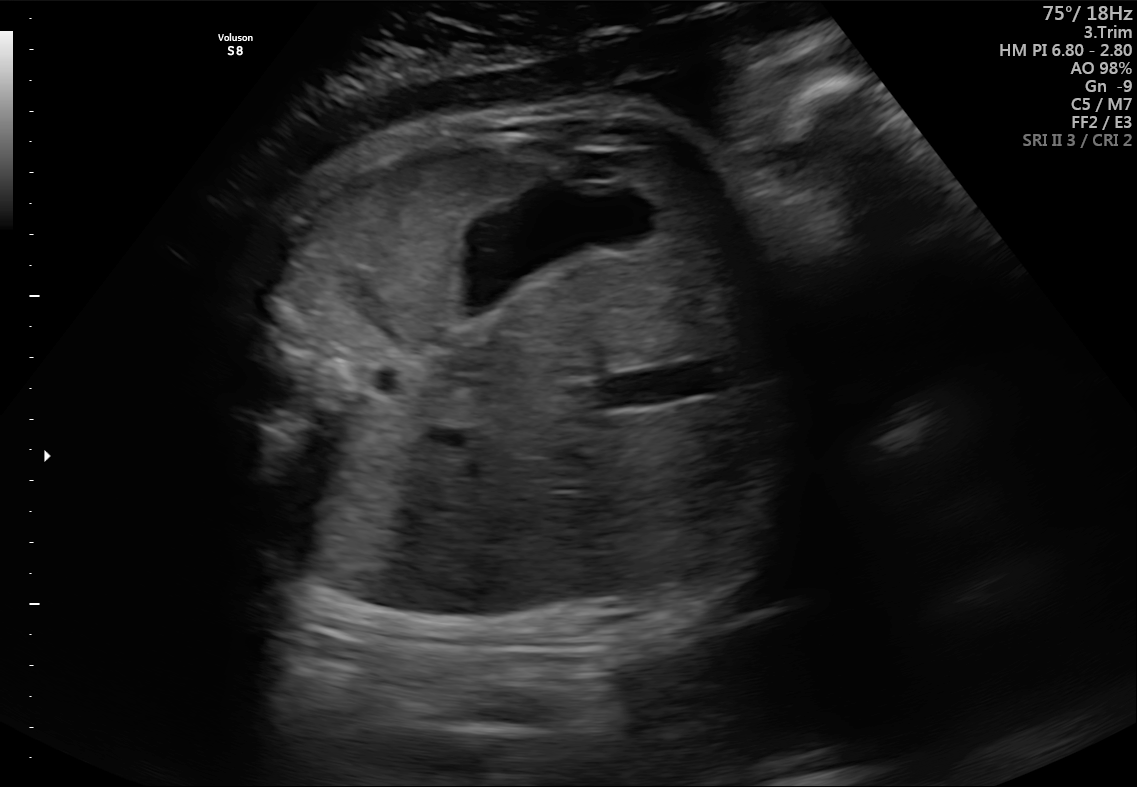
Identify the standard plane in this ultrasound image: fetal abdomen, fetal brain, fetal femur, fetal thorax, maternal cervix, or other. If it's fetal brain and one of the three standard brain planes (trans-thalamic, trans-cerebellum, trans-ventricular), name which.

Fetal abdomen